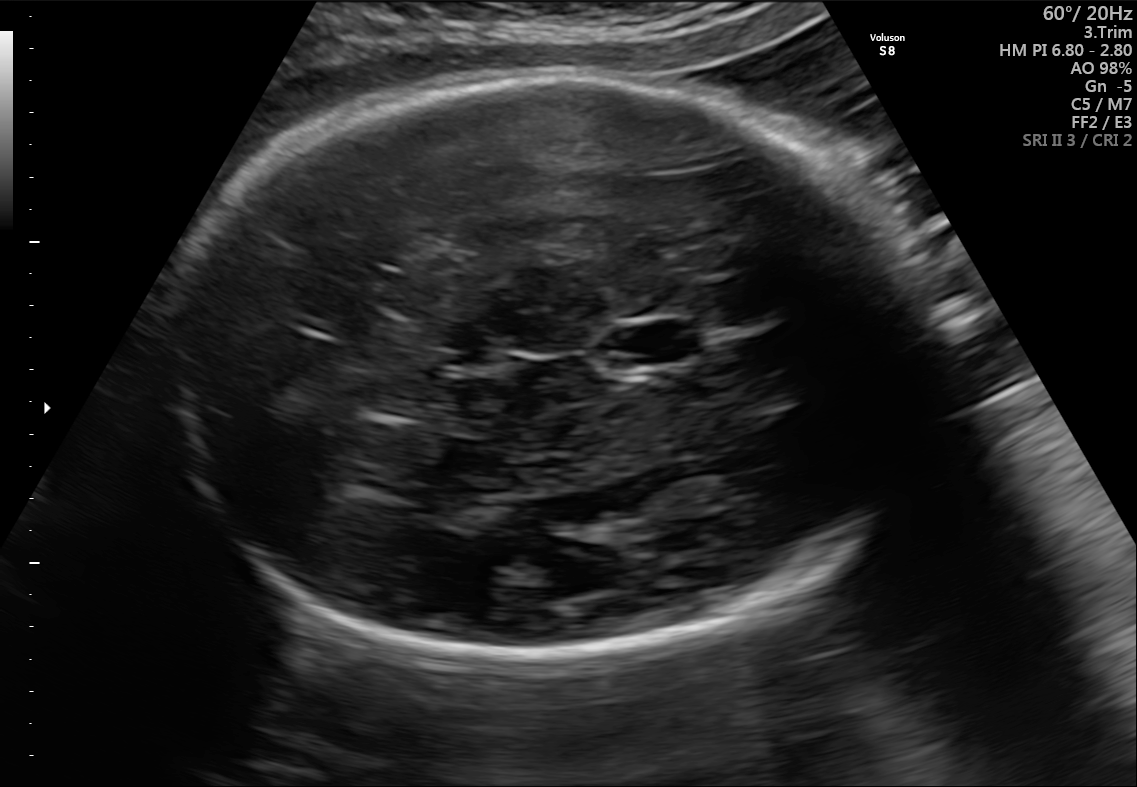
Fetal brain, trans-thalamic plane. Where is the cavum septum pellucidum?

CSP bounding box: [609,317,702,369]